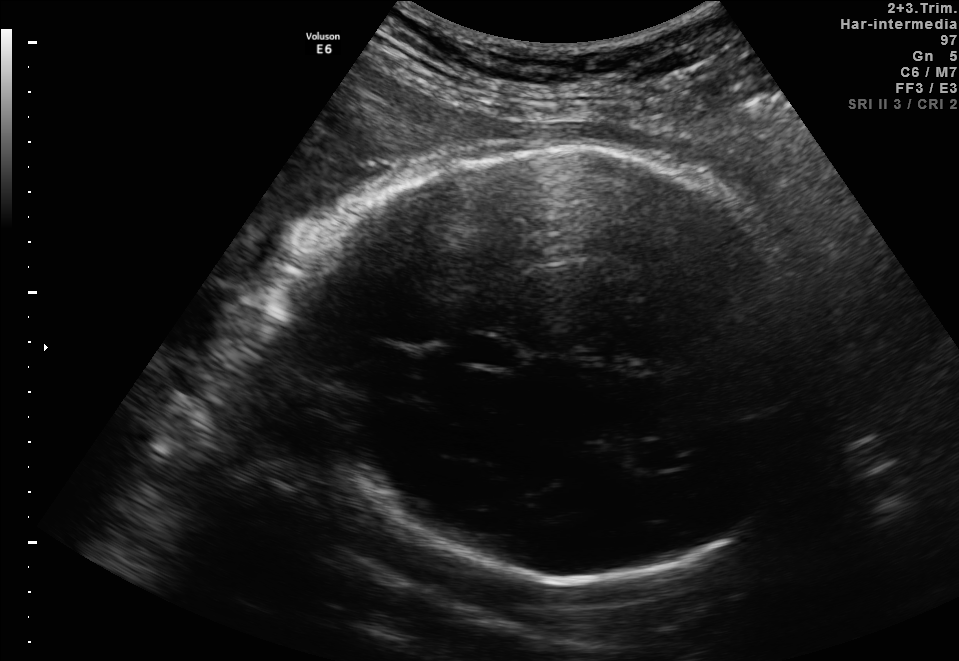
Fetal brain, trans-thalamic plane. Locate the cavum septum pellucidum.

CSP: [461,334,511,369]